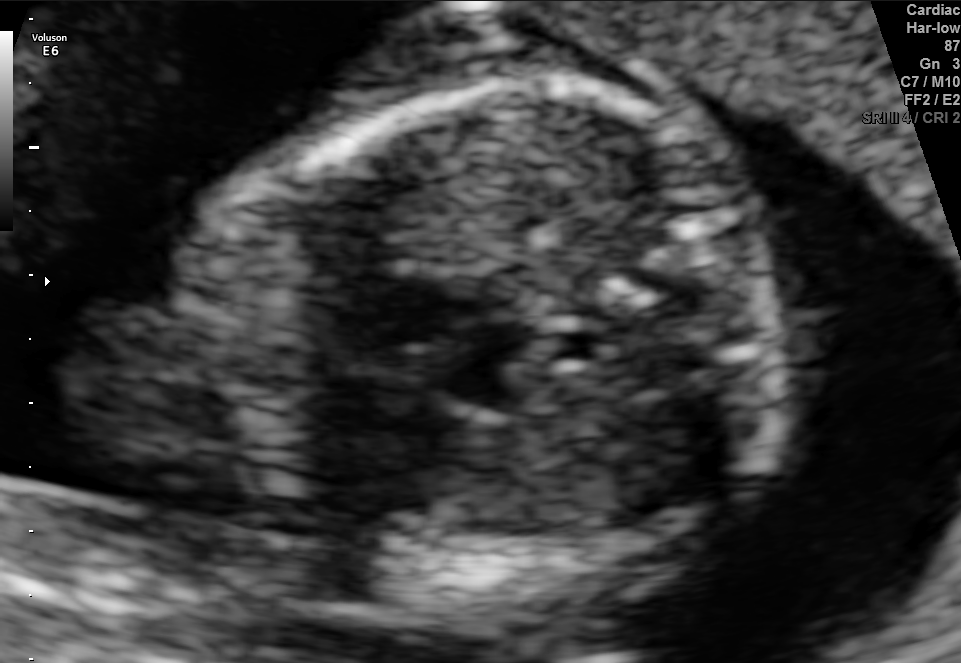
Which standard ultrasound plane is shown: fetal abdomen, fetal brain, fetal femur, fetal thorax, maternal cervix, or other? If it's fetal brain and one of the three standard brain planes (trans-thalamic, trans-cerebellum, trans-ventricular), name which.

Other